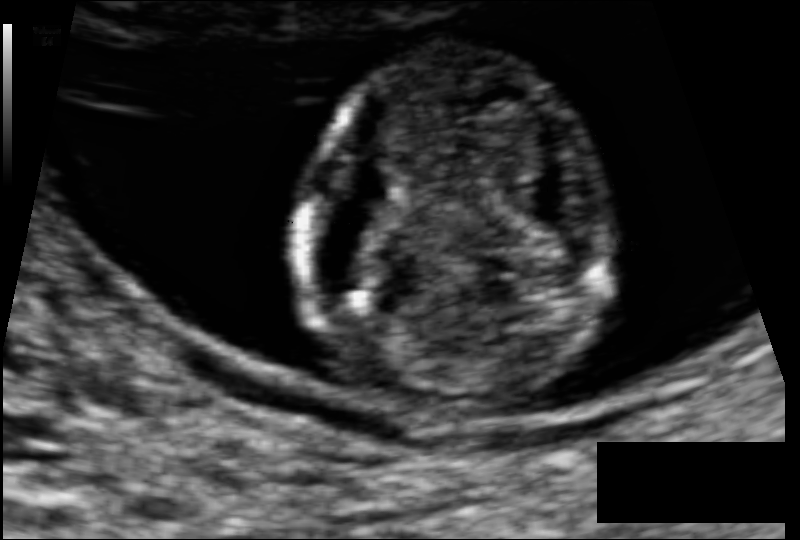
Estimate the fetal head circumference from this 2D ultrasound. Image width: 59.5 mm.

Head circumference: 80.5 mm.